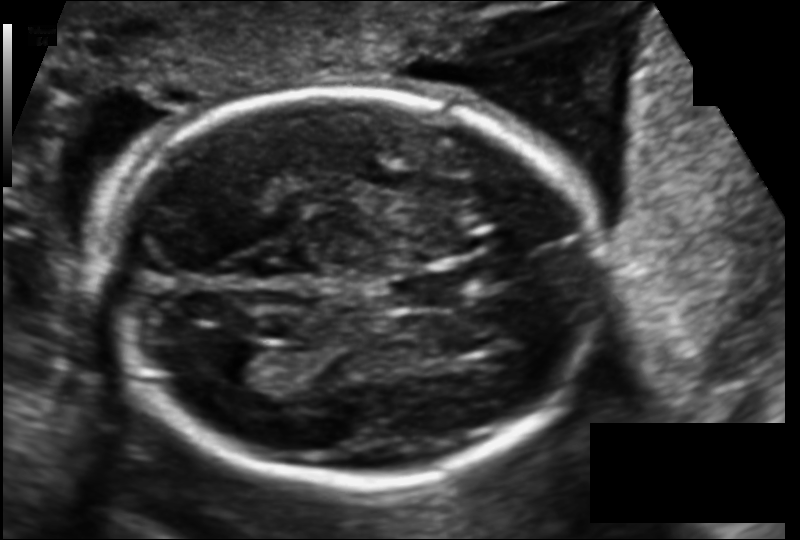
In this fetal head ultrasound, give bounding boxes for the head outline, cavum septum pellucidum (CSP), and lateral ventricle (LV), where visible. Image width: 104.3 mm.

Head: [108,87,604,485]
CSP: [386,266,466,313]
Lateral ventricle: [208,339,276,390]